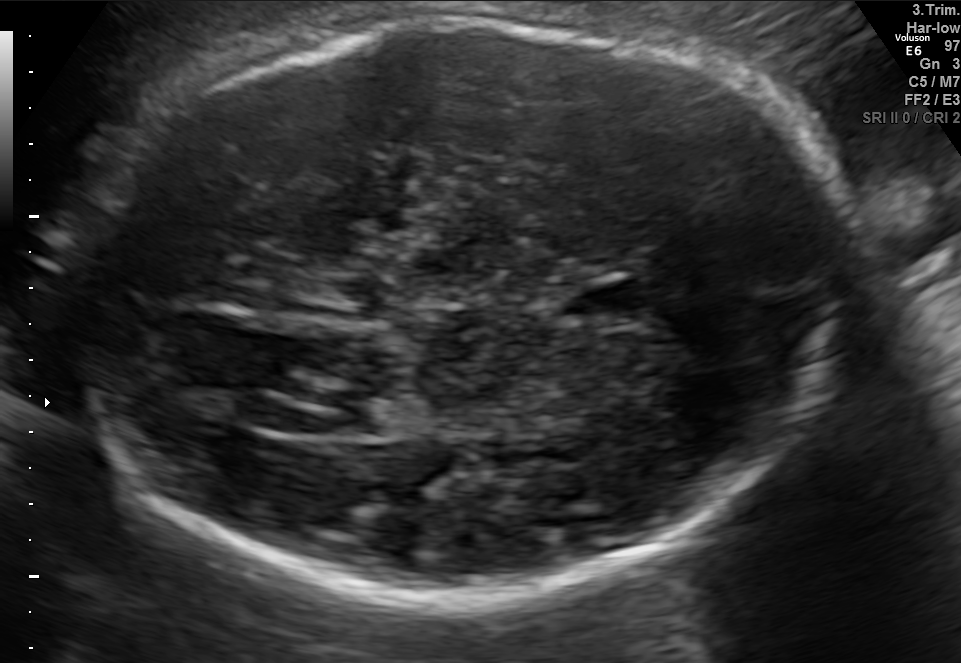
Fetal brain, trans-ventricular plane. Locate the fetal head.

Head: [54,11,867,618]